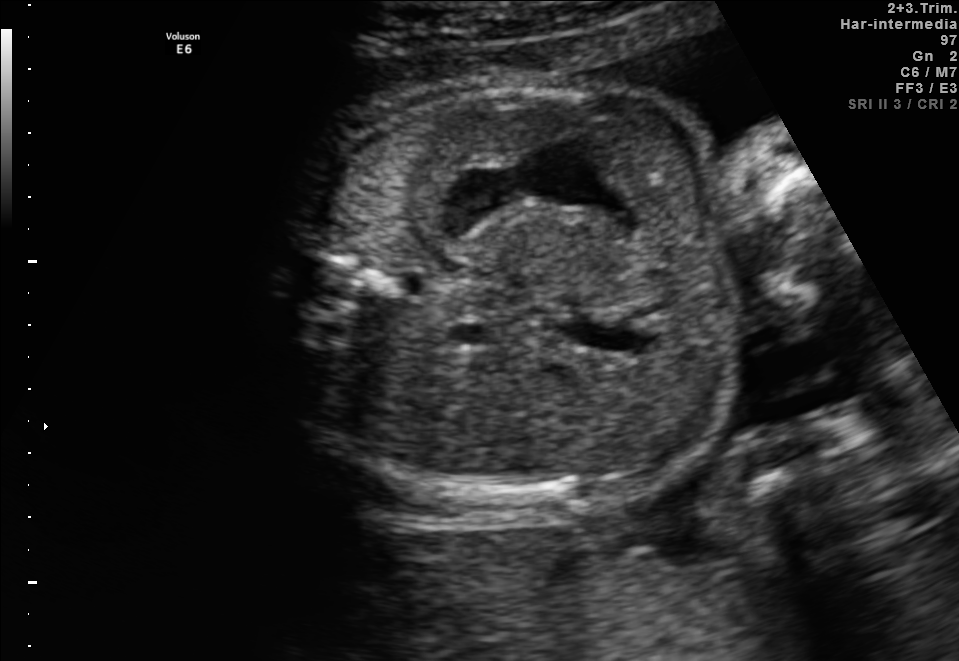
Which standard ultrasound plane is shown: fetal abdomen, fetal brain, fetal femur, fetal thorax, maternal cervix, or other? If it's fetal brain and one of the three standard brain planes (trans-thalamic, trans-cerebellum, trans-ventricular), name which.

Fetal abdomen